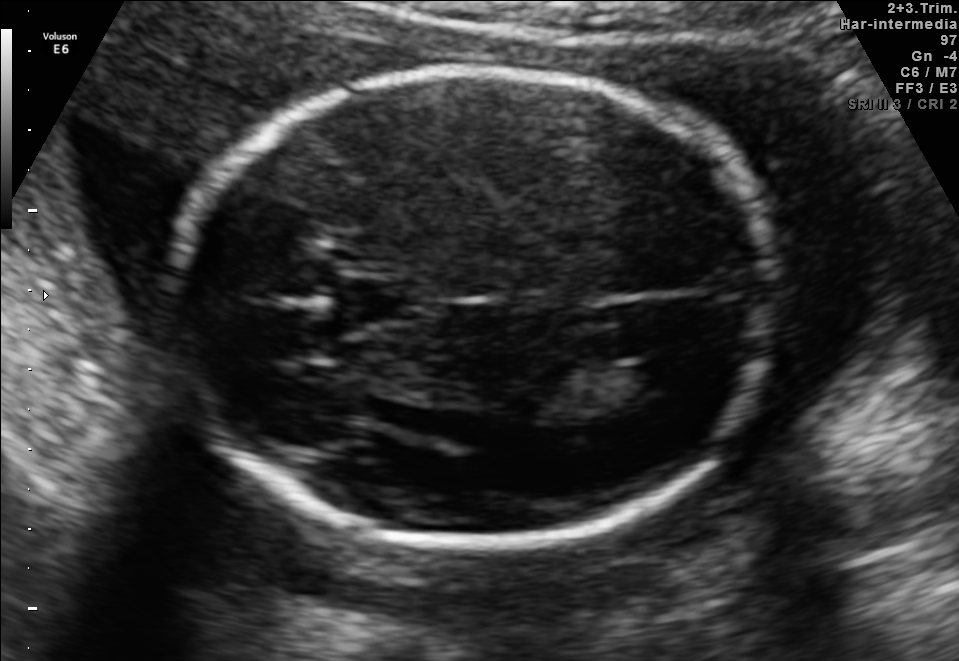
Which standard ultrasound plane is shown: fetal abdomen, fetal brain, fetal femur, fetal thorax, maternal cervix, or other? If it's fetal brain and one of the three standard brain planes (trans-thalamic, trans-cerebellum, trans-ventricular), name which.

Fetal brain (trans-ventricular plane)